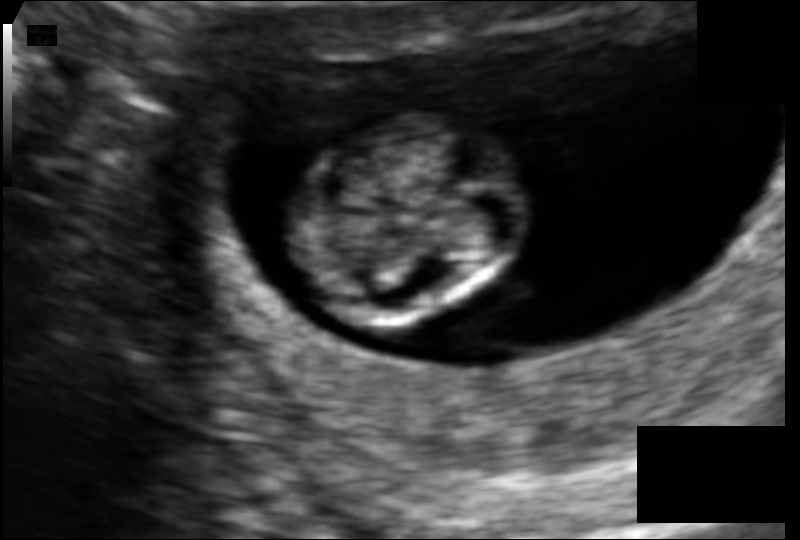
Fetal head ultrasound. Image width: 66.8 mm. Give [x1,y1,x2,y2] bounding boxes for each visible structure among: fetal head, CSP, LV.

Head: [293,114,521,322]